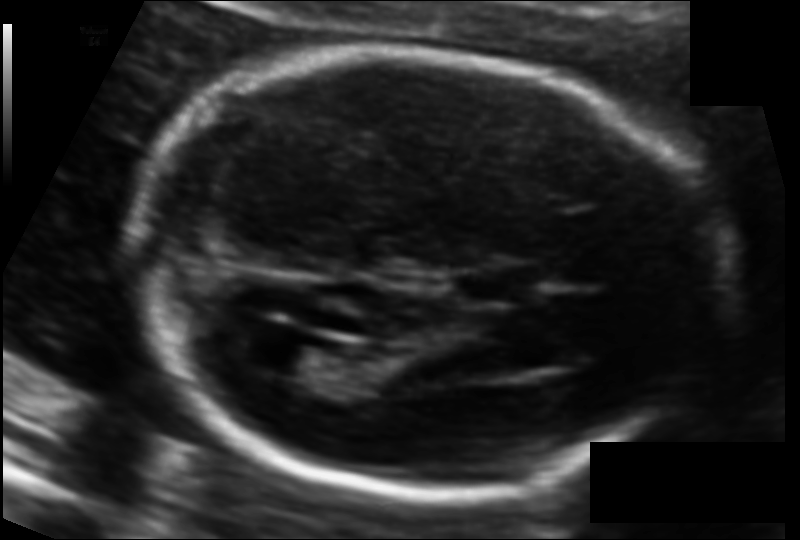
Fetal head ultrasound. Image width: 82.9 mm. Locate the fetal head and, if visible, the cavum septum pellucidum (CSP) and lateral ventricle (LV). Give bounding boxes as [x1,y1,x2,y2].

Head: [131,53,704,500]
CSP: [468,267,539,304]
Lateral ventricle: [253,332,341,393]